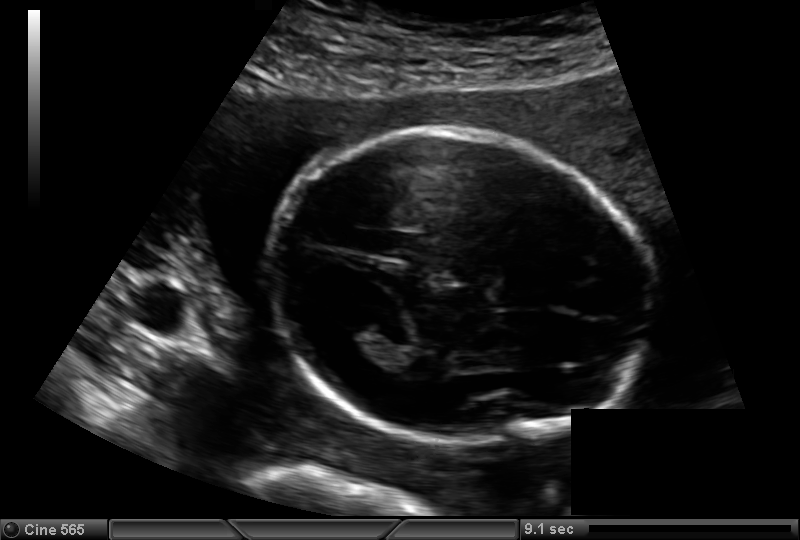
In this fetal head ultrasound, give the bounding box of the fetal head. Image width: 113.5 mm.

[270,131,653,450]